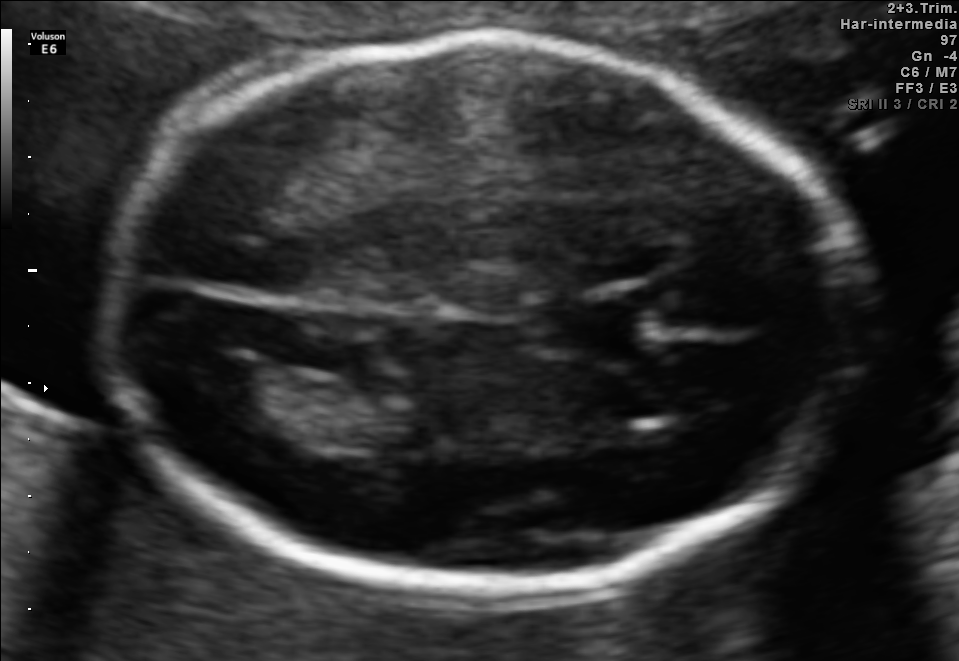
In this fetal brain, trans-ventricular plane, give the bounding box of the fetal head.

[96,30,869,593]